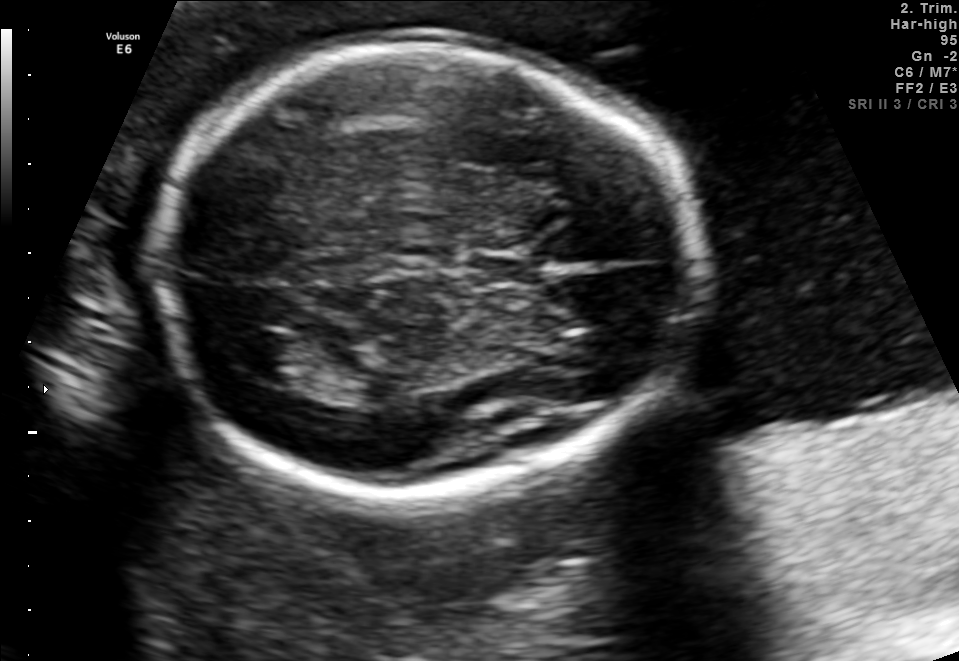
Which standard ultrasound plane is shown: fetal abdomen, fetal brain, fetal femur, fetal thorax, maternal cervix, or other? If it's fetal brain and one of the three standard brain planes (trans-thalamic, trans-cerebellum, trans-ventricular), name which.

Fetal brain (trans-thalamic plane)